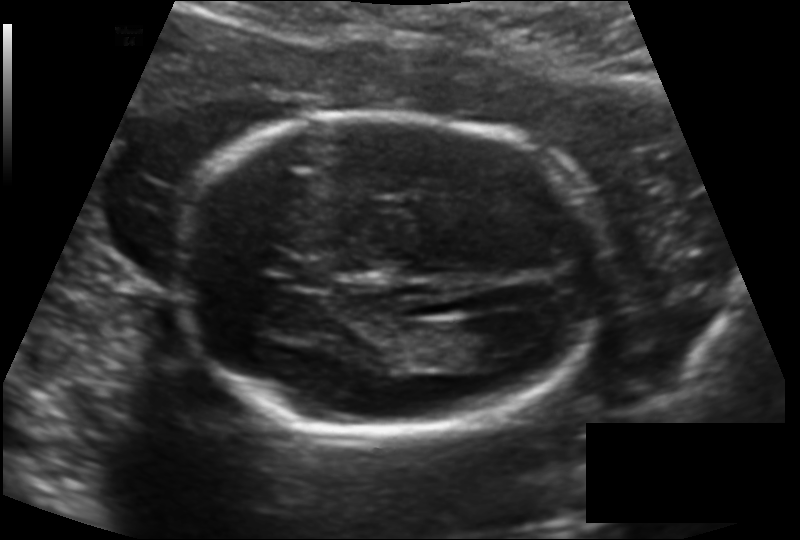
From this fetal ultrasound, estimate the head circumference (image width 110.7 mm).

Head circumference: 170.4 mm.